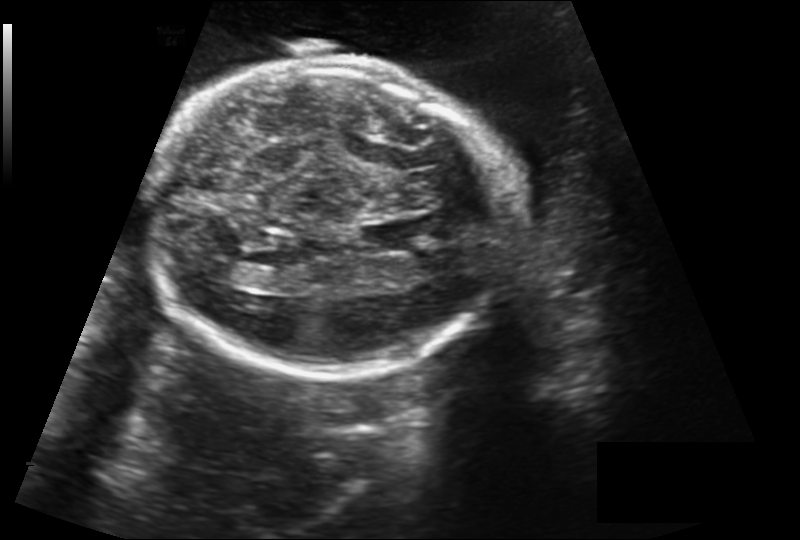
Measure the fetal head circumference shown in this ultrasound image. Image width: 169.6 mm.

Head circumference: 231.6 mm.